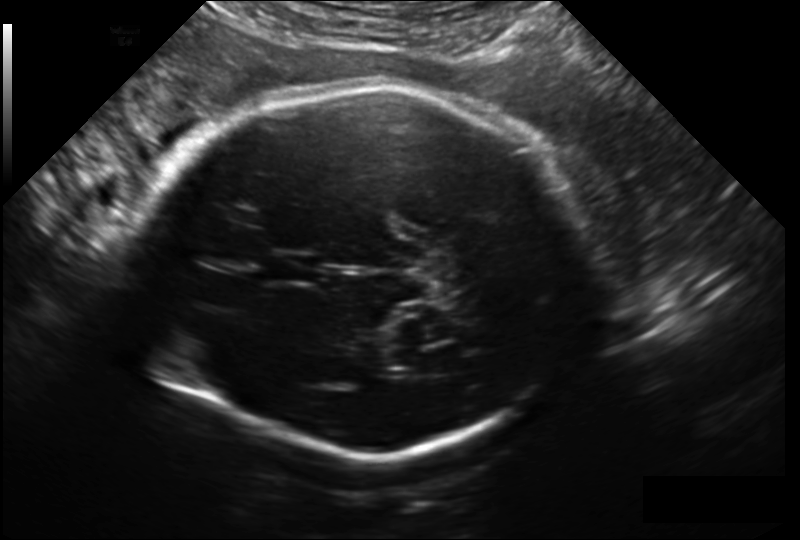
In this fetal head ultrasound, give bounding boxes for the head outline, cavum septum pellucidum (CSP), and lateral ventricle (LV), where visible. Image width: 167.2 mm.

Head: [136,86,589,454]
CSP: [266,251,320,284]
Lateral ventricle: [386,349,443,376]